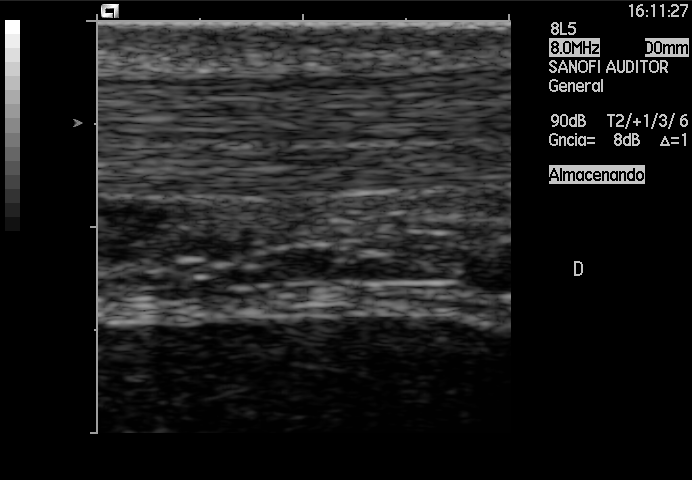
This is a 2D ultrasound frame. Does it show fetal abdomen, fetal brain, fetal femur, fetal thorax, maternal cervix, or other? If it's fetal brain and one of the three standard brain planes (trans-thalamic, trans-cerebellum, trans-ventricular), name which.

Other